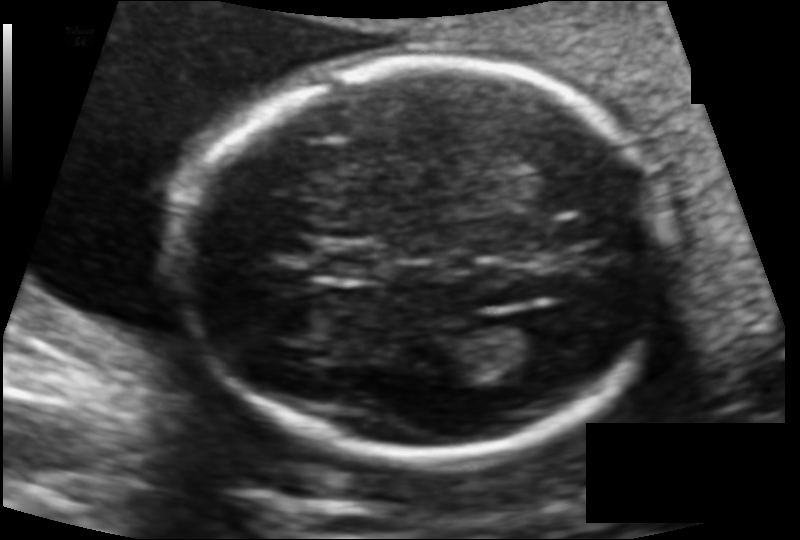
Fetal head ultrasound. Image width: 91.4 mm. Give [x1,y1,x2,y2] bounding boxes for each visible structure among: fetal head, CSP, LV.

Head: [184,60,671,461]
CSP: [311,239,386,283]
Lateral ventricle: [478,312,564,376]